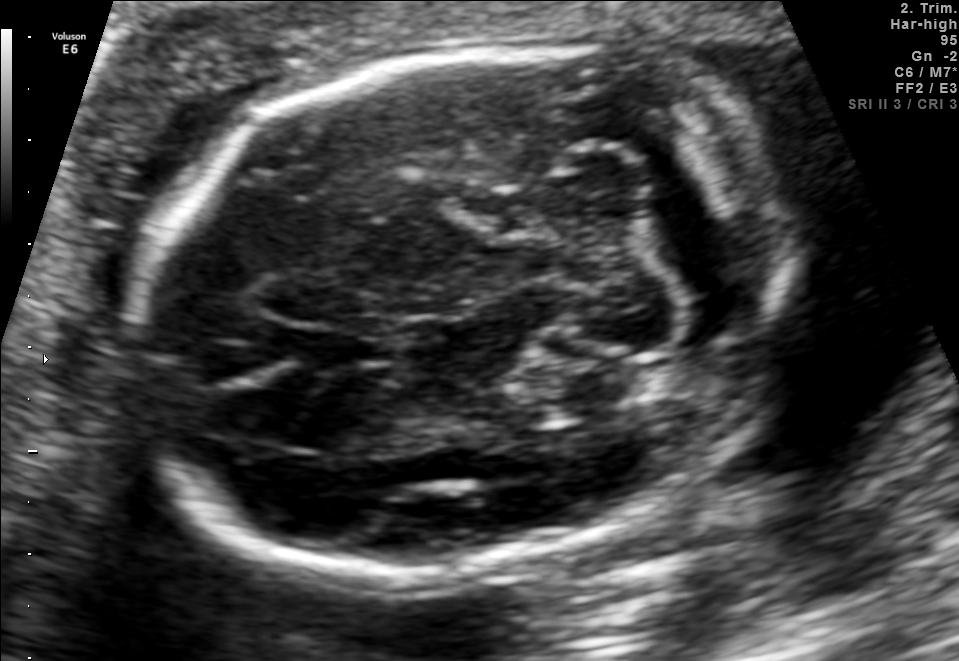
Fetal brain, trans-cerebellum plane. Locate the cavum septum pellucidum.

CSP: [305,322,388,368]